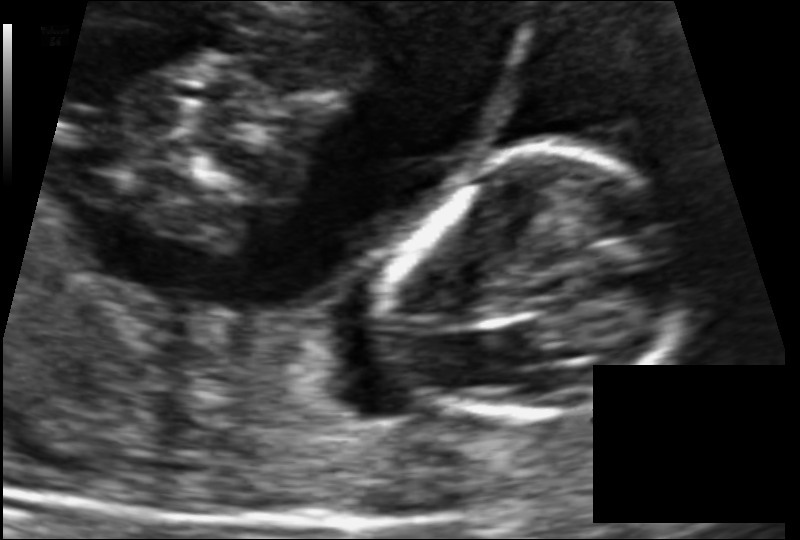
Fetal head ultrasound. Image width: 69.1 mm. Locate the fetal head.

Head: [383,154,682,437]